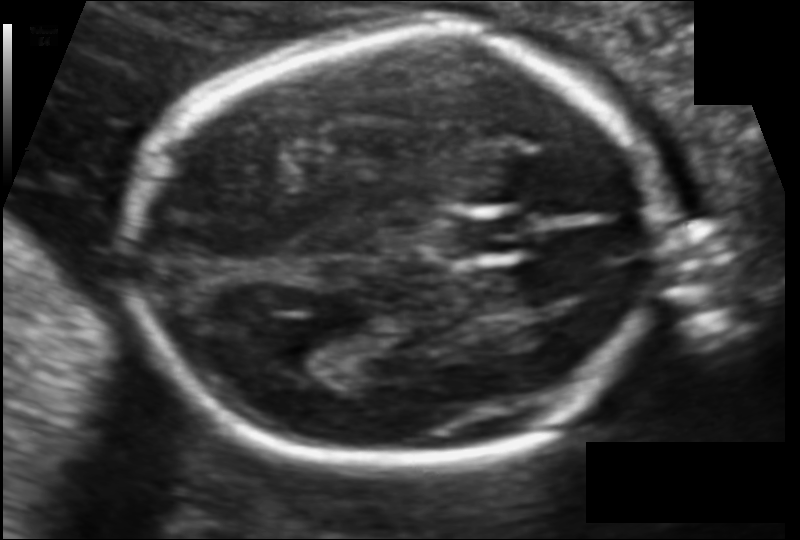
Estimate the fetal head circumference from this 2D ultrasound. Image width: 84.9 mm.

Head circumference: 167.4 mm.